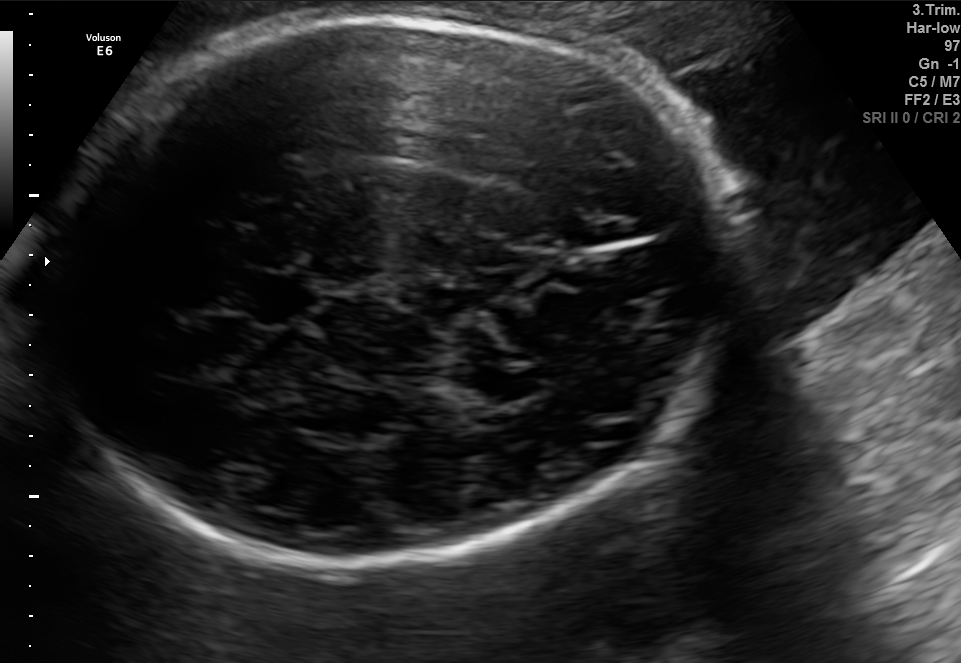
Fetal brain, trans-thalamic plane. Locate the fetal head.

Head: [46,16,731,567]